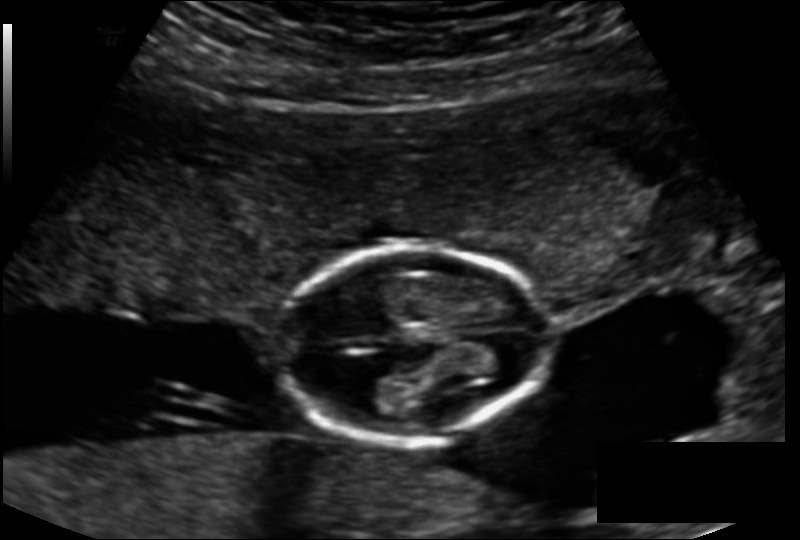
Fetal head ultrasound. Image width: 114.3 mm. Locate the fetal head.

Head: [277,247,546,440]